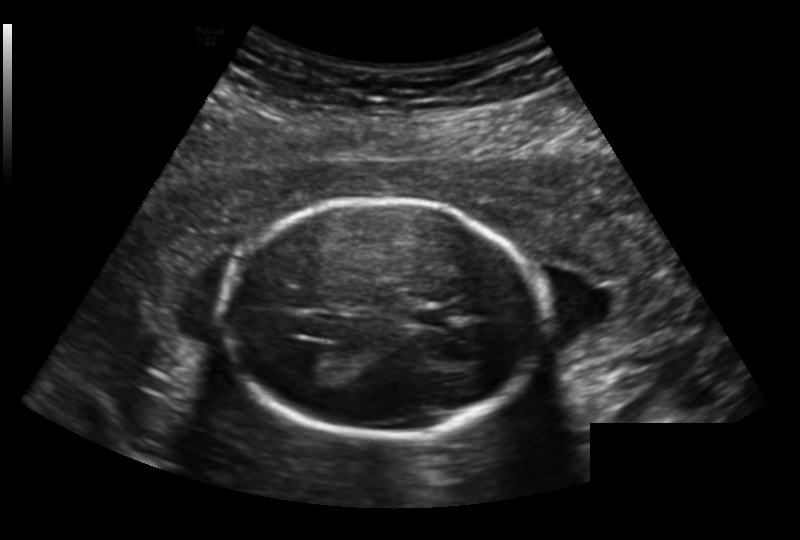
Fetal head ultrasound. Image width: 152.4 mm. Locate the lateral ventricle.

Lateral ventricle: [290,350,342,383]